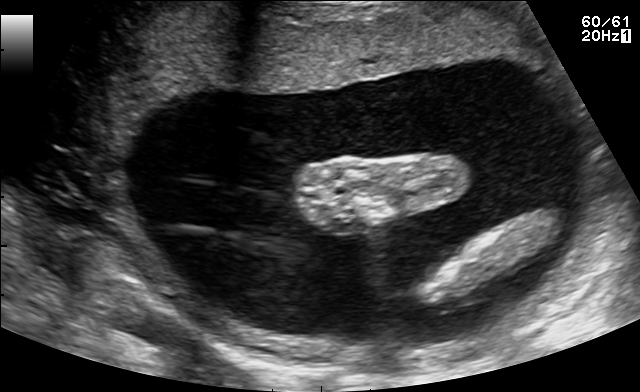
Classify this ultrasound image as one of these — fetal abdomen, fetal brain, fetal femur, fetal thorax, maternal cervix, or other. If it's fetal brain and one of the three standard brain planes (trans-thalamic, trans-cerebellum, trans-ventricular), name which.

Other